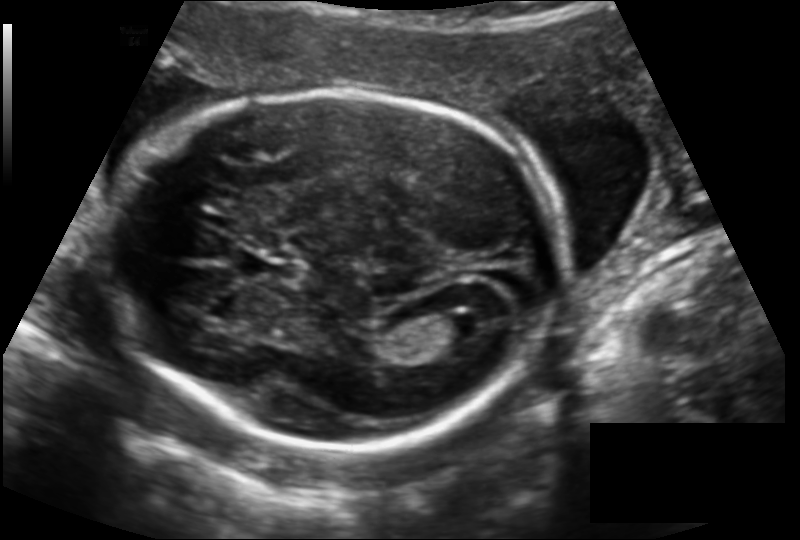
Estimate the fetal head circumference from this 2D ultrasound. Image width: 113.5 mm.

Head circumference: 185.9 mm.